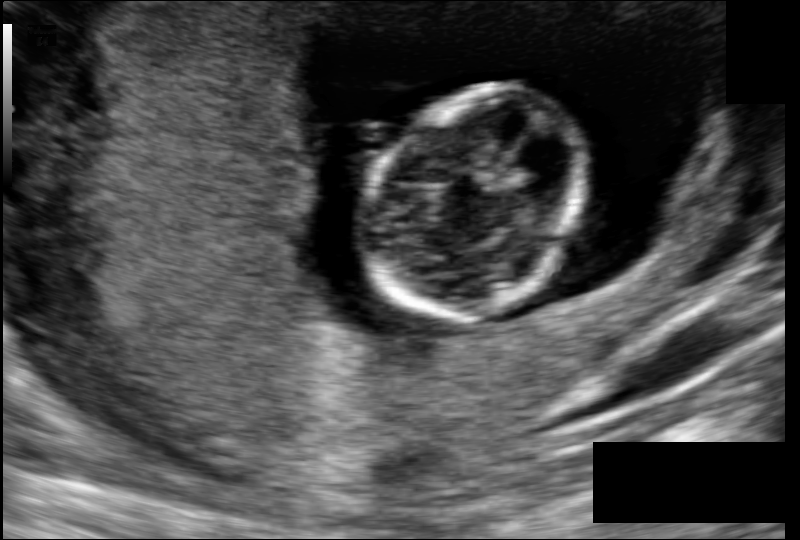
From this fetal ultrasound, estimate the head circumference (image width 86.3 mm).

Head circumference: 77.5 mm.